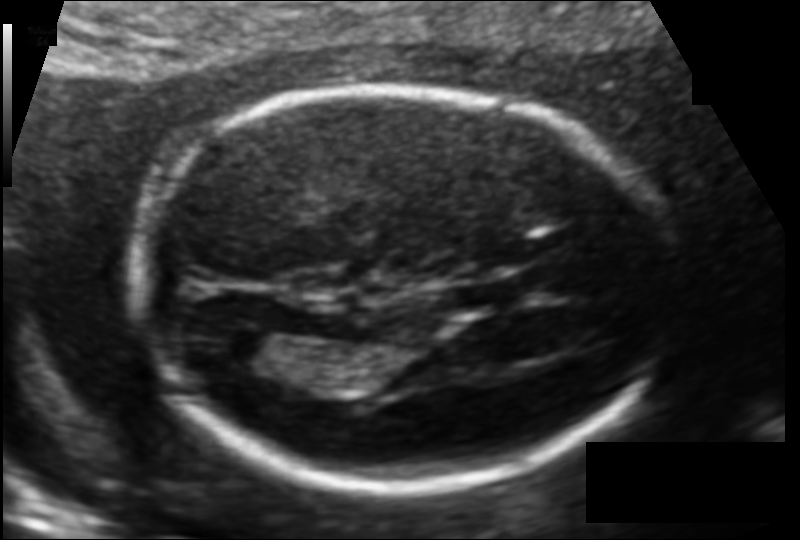
Fetal head ultrasound. Image width: 87.0 mm. Locate the lateral ventricle.

Lateral ventricle: [214,326,289,374]